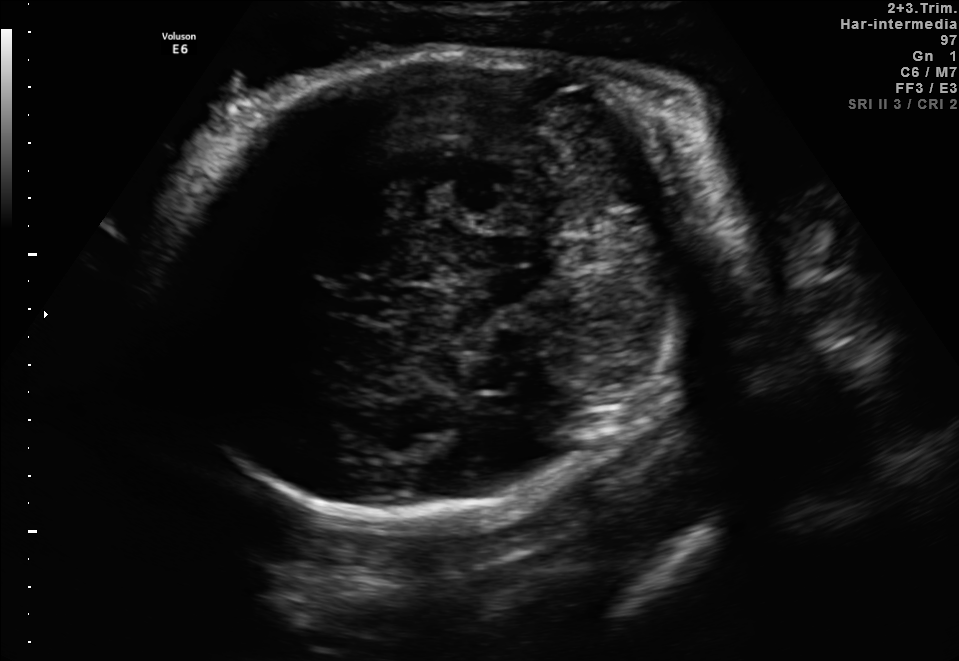
In this fetal brain, trans-thalamic plane, give the bounding box of the fetal head.

[161,53,686,528]